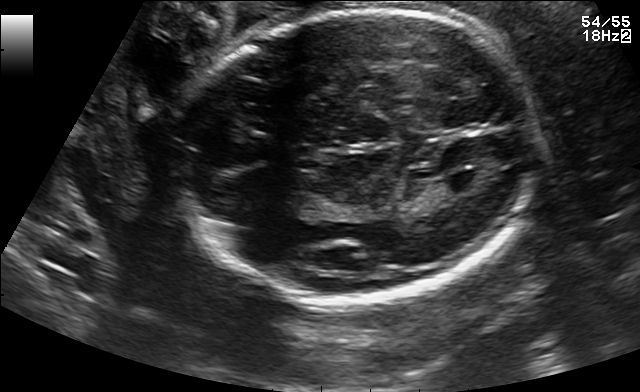
Identify the standard plane in this ultrasound image: fetal abdomen, fetal brain, fetal femur, fetal thorax, maternal cervix, or other. If it's fetal brain and one of the three standard brain planes (trans-thalamic, trans-cerebellum, trans-ventricular), name which.

Fetal brain (trans-ventricular plane)